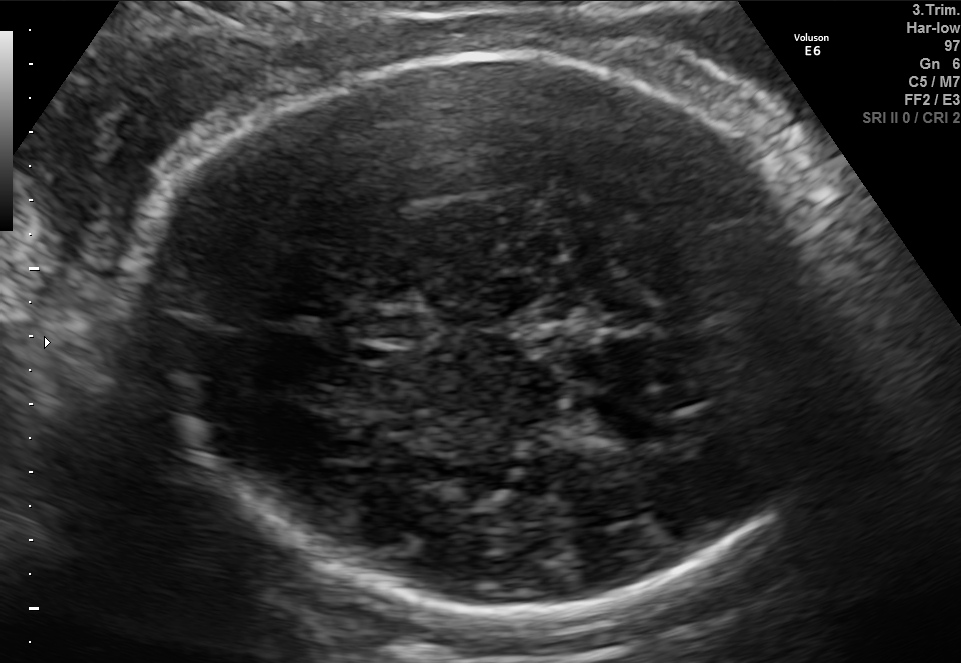
This is a 2D ultrasound frame. Does it show fetal abdomen, fetal brain, fetal femur, fetal thorax, maternal cervix, or other? If it's fetal brain and one of the three standard brain planes (trans-thalamic, trans-cerebellum, trans-ventricular), name which.

Fetal brain (trans-thalamic plane)